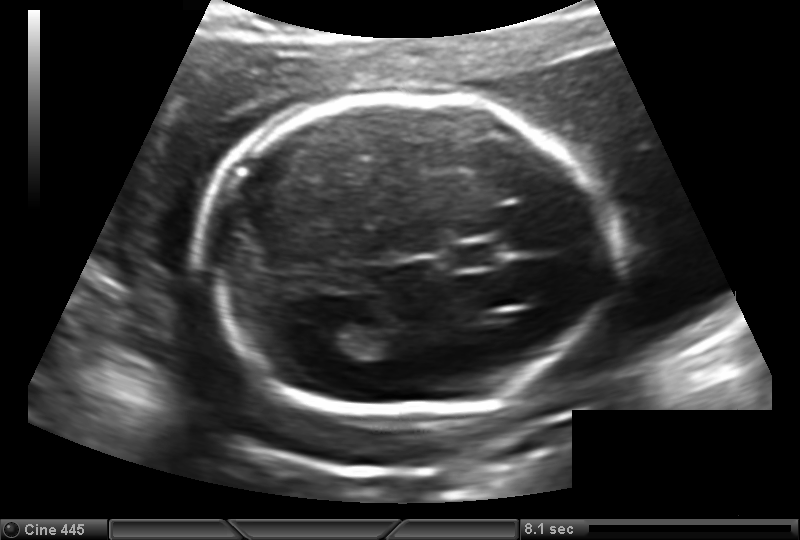
In this fetal head ultrasound, give the bounding box of the cavum septum pellucidum. Image width: 119.4 mm.

[446,238,504,272]